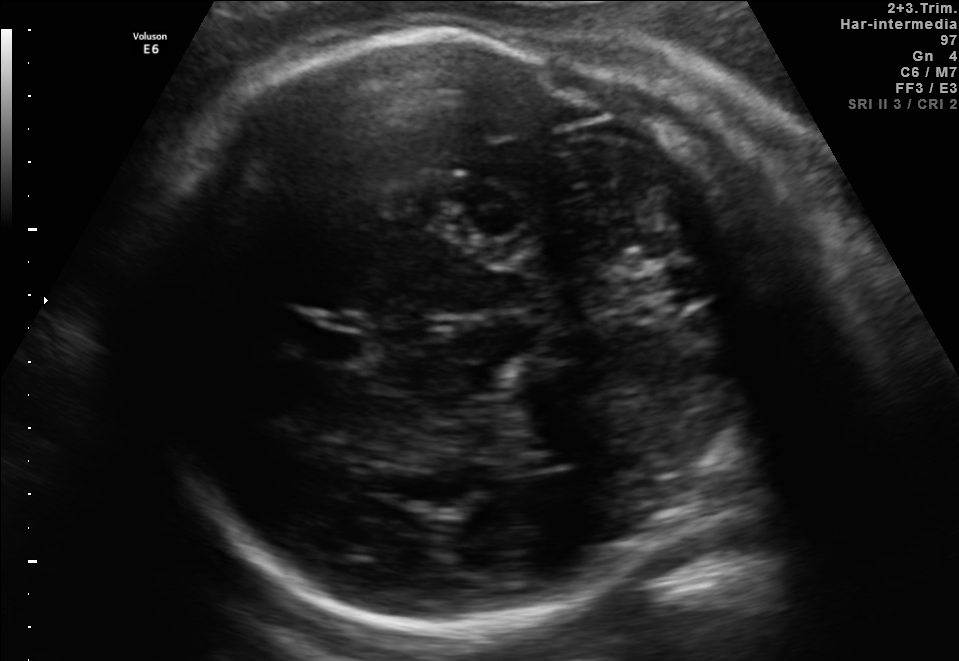
Fetal brain, trans-thalamic plane. Locate the cavum septum pellucidum.

CSP: [300,328,367,365]